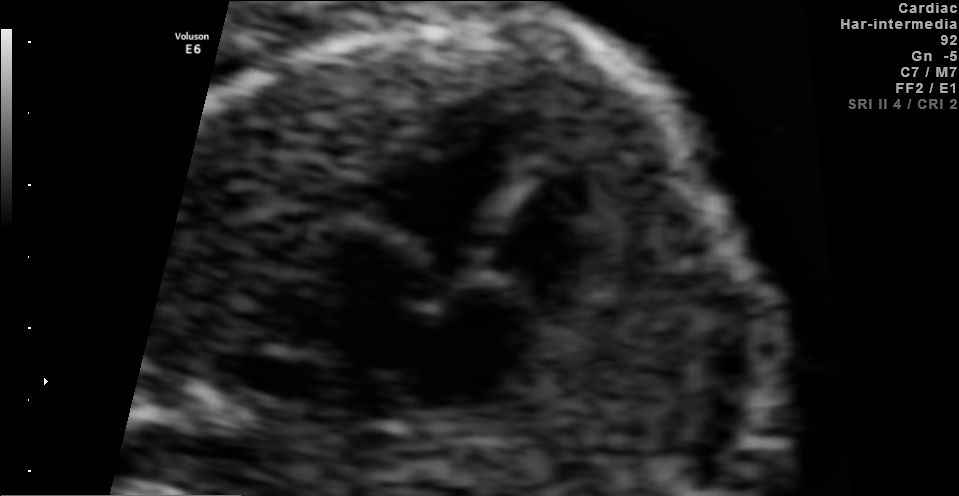
Classify this ultrasound image as one of these — fetal abdomen, fetal brain, fetal femur, fetal thorax, maternal cervix, or other. If it's fetal brain and one of the three standard brain planes (trans-thalamic, trans-cerebellum, trans-ventricular), name which.

Fetal thorax